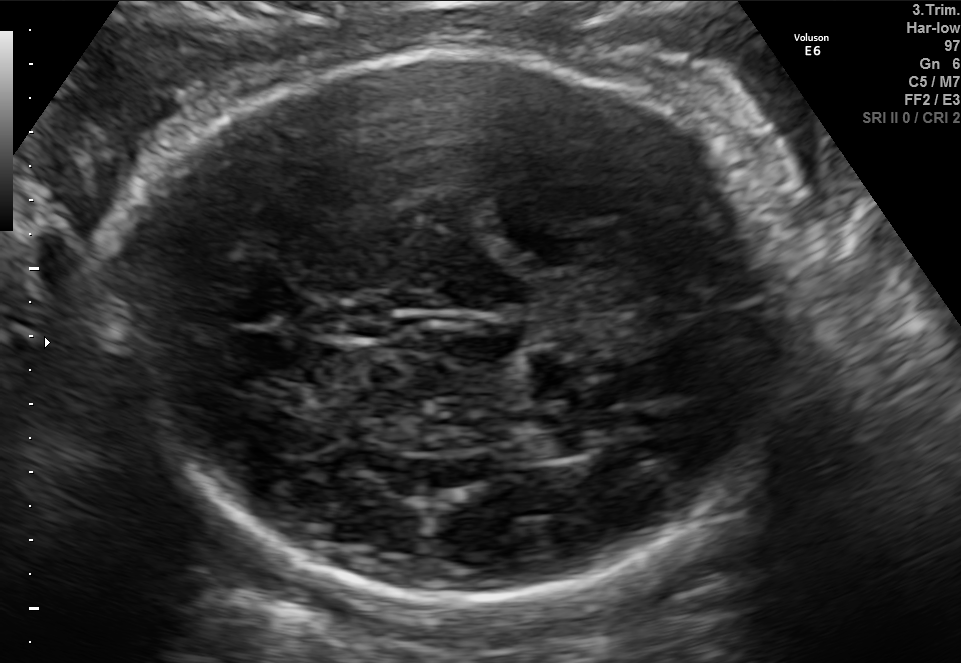
In this fetal brain, trans-thalamic plane, give the bounding box of the cavum septum pellucidum.

[337,304,397,336]